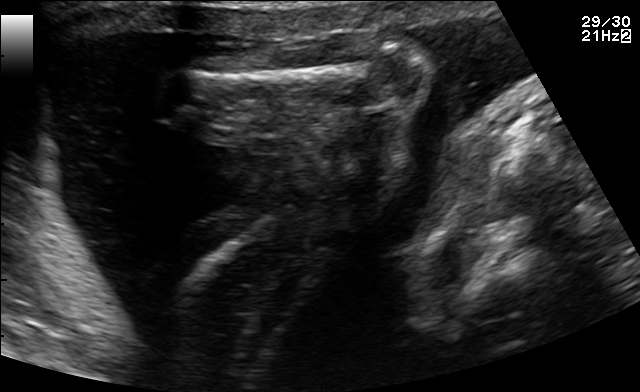
Which standard ultrasound plane is shown: fetal abdomen, fetal brain, fetal femur, fetal thorax, maternal cervix, or other? If it's fetal brain and one of the three standard brain planes (trans-thalamic, trans-cerebellum, trans-ventricular), name which.

Other